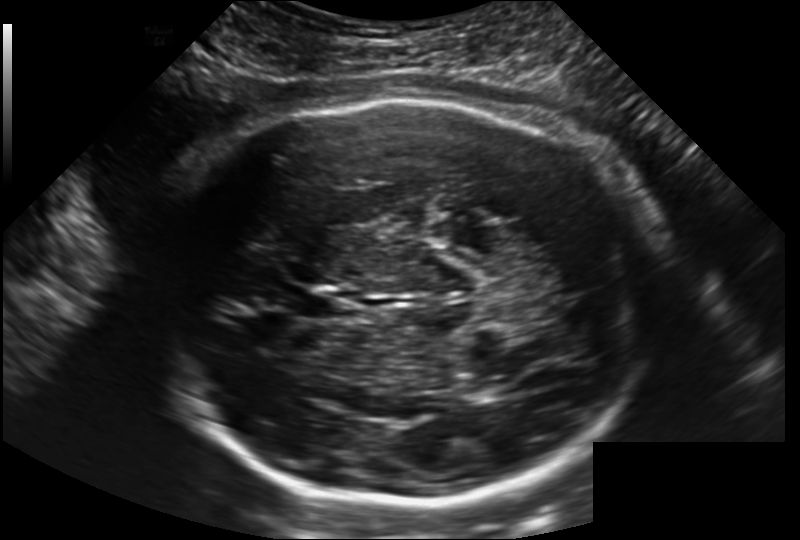
Estimate the fetal head circumference from this 2D ultrasound. Image width: 161.6 mm.

Head circumference: 294.5 mm.